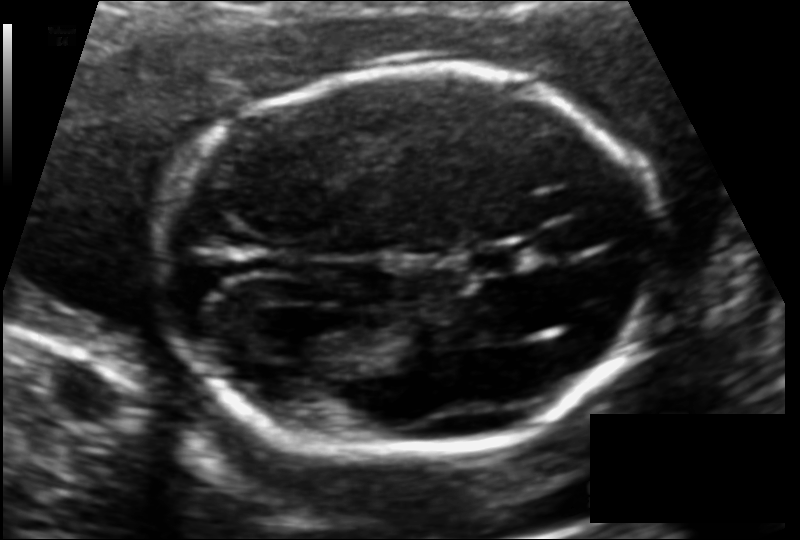
Fetal head ultrasound. Image width: 93.1 mm. Where is the lateral ventricle?

Lateral ventricle bounding box: [273,308,348,360]